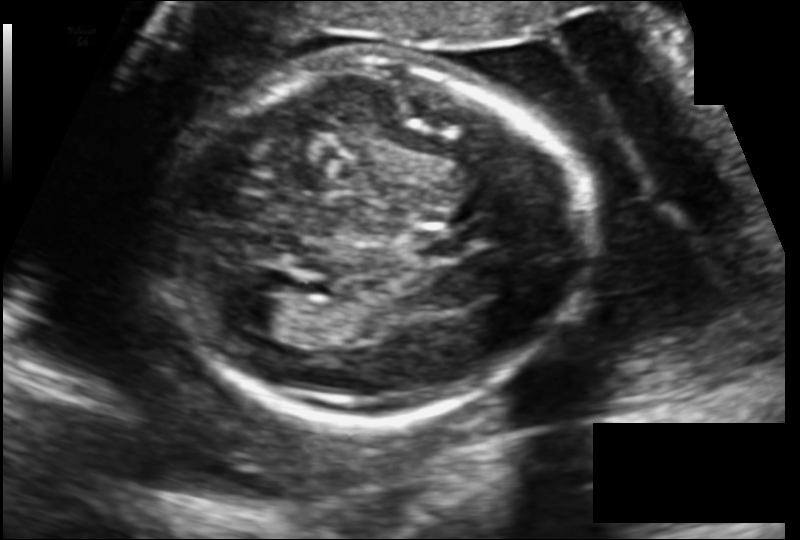
Estimate the fetal head circumference from this 2D ultrasound.

Head circumference: 174.6 mm (image width 110.0 mm).